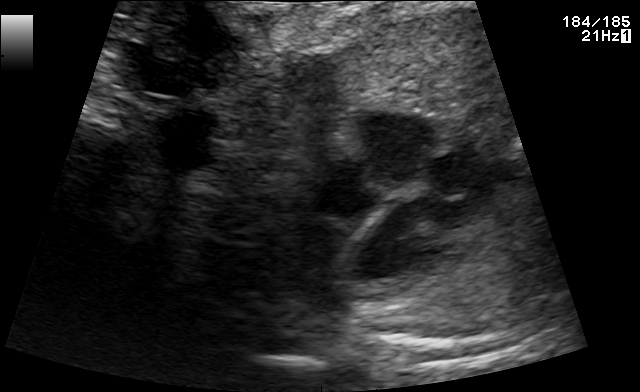
Identify the standard plane in this ultrasound image: fetal abdomen, fetal brain, fetal femur, fetal thorax, maternal cervix, or other. If it's fetal brain and one of the three standard brain planes (trans-thalamic, trans-cerebellum, trans-ventricular), name which.

Fetal thorax